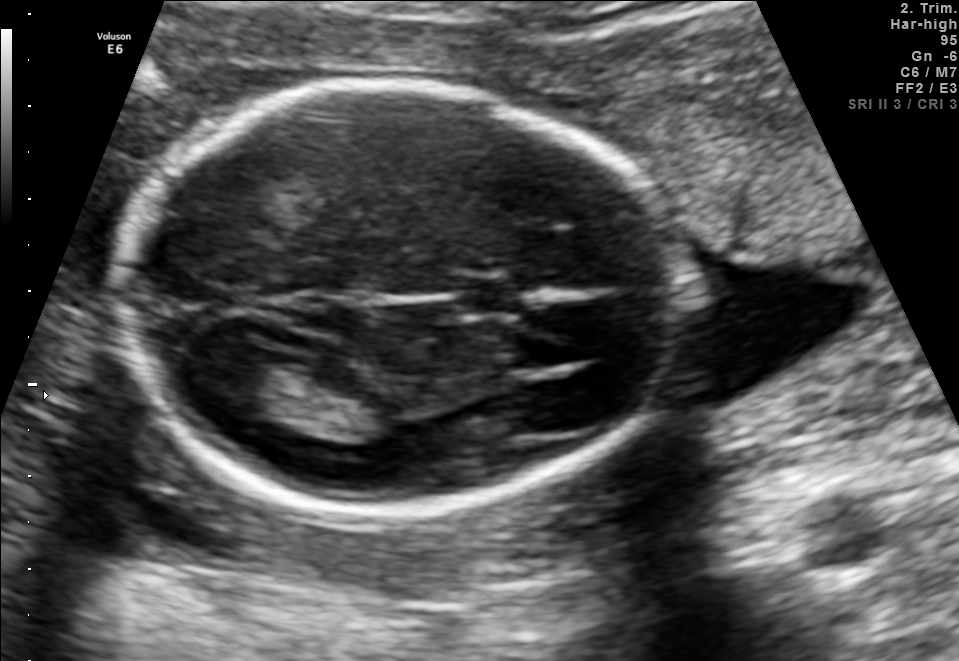
Fetal brain, trans-thalamic plane. Where is the fetal head?

Head bounding box: [117,87,684,514]